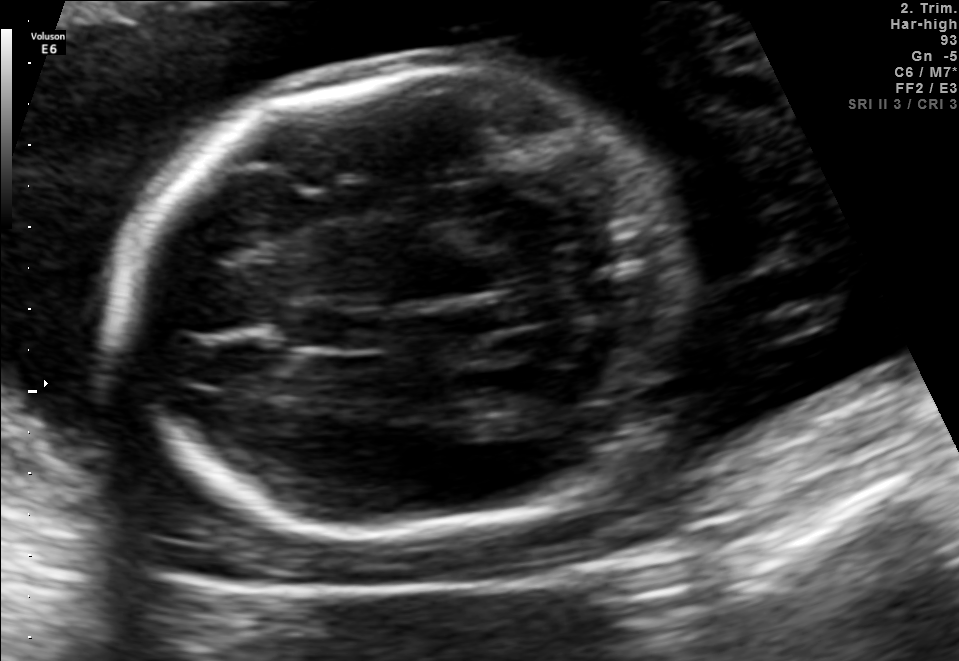
Fetal brain, trans-cerebellum plane. Where is the cavum septum pellucidum?

CSP bounding box: [289,311,375,352]